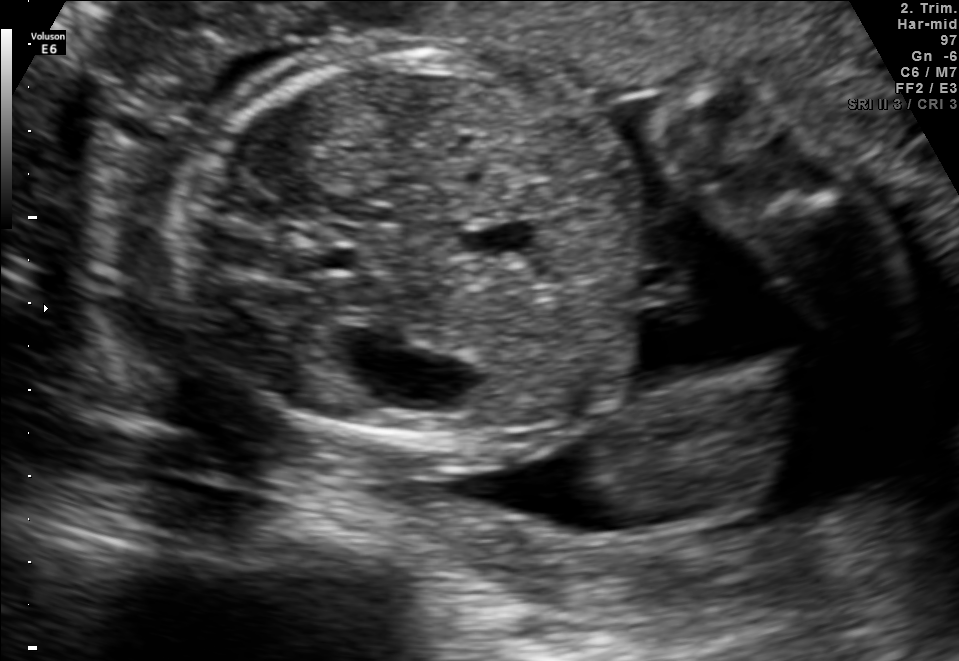
Which standard ultrasound plane is shown: fetal abdomen, fetal brain, fetal femur, fetal thorax, maternal cervix, or other? If it's fetal brain and one of the three standard brain planes (trans-thalamic, trans-cerebellum, trans-ventricular), name which.

Fetal abdomen